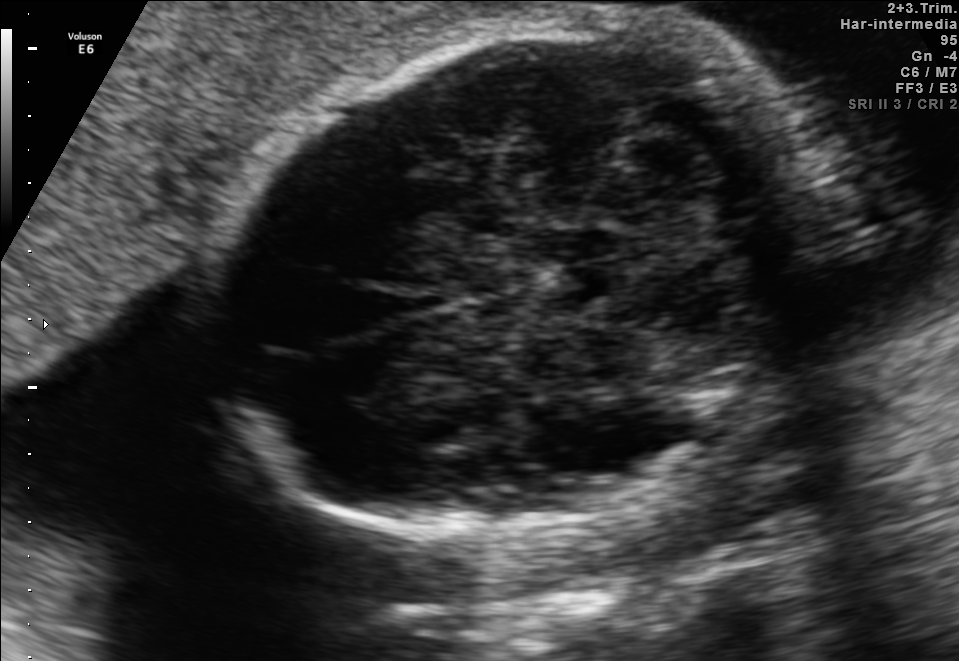
Fetal brain, trans-cerebellum plane. Where is the fetal head?

Head bounding box: [206,23,817,538]